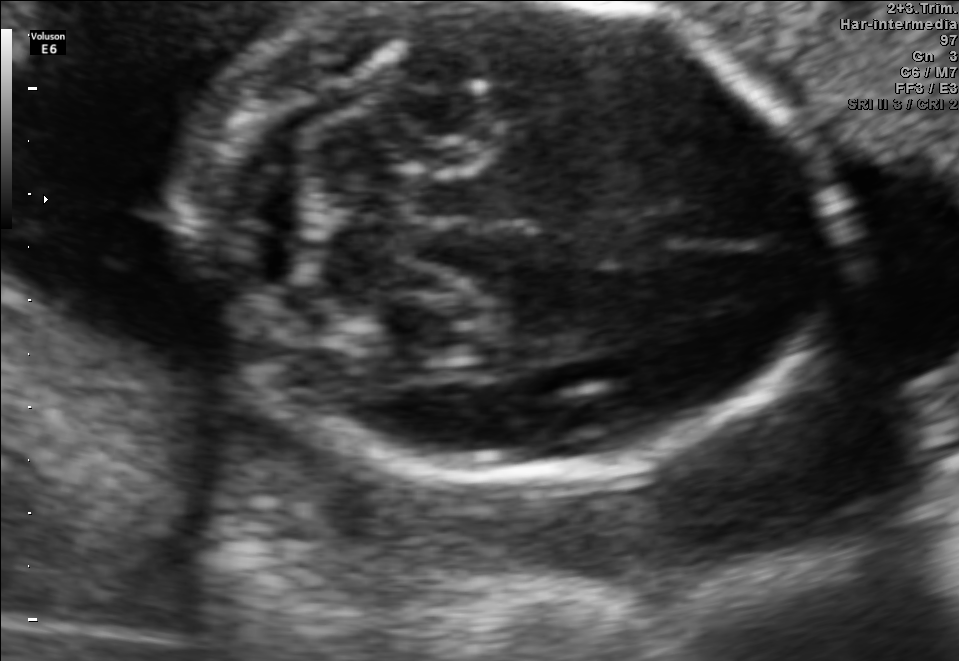
In this fetal brain, trans-cerebellum plane, give bounding boxes for the head outline, cavum septum pellucidum (CSP), and lateral ventricle (LV), where visible.

Head: [174,4,841,469]